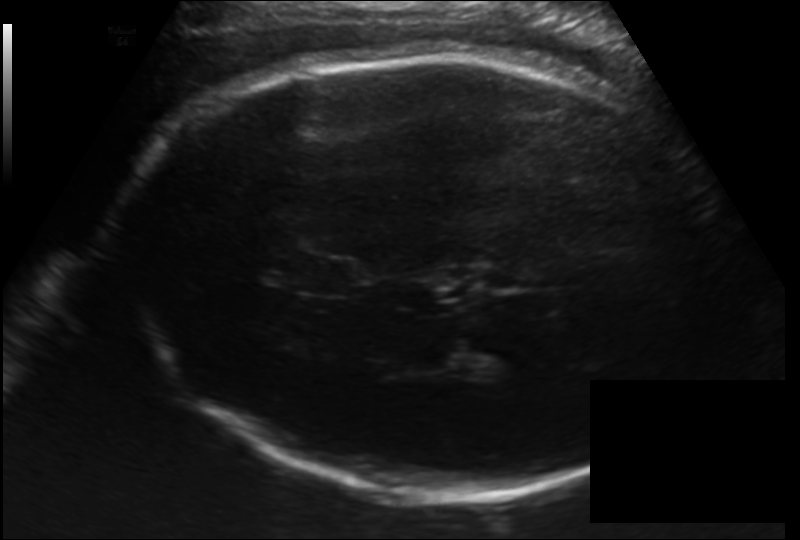
In this fetal head ultrasound, give the bounding box of the cavum septum pellucidum. Image width: 153.4 mm.

[286,251,362,299]